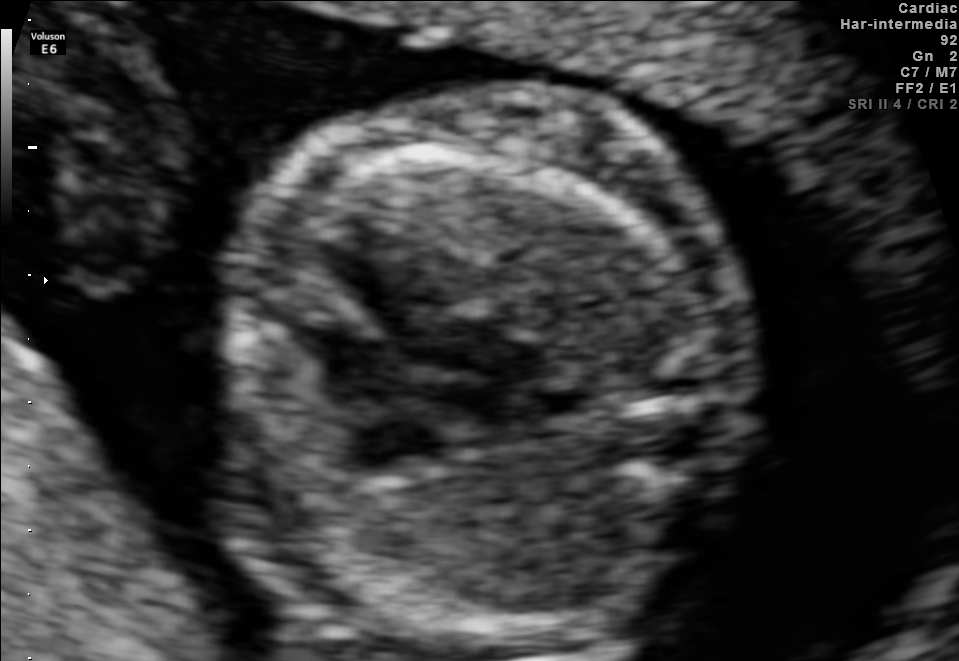
Identify the standard plane in this ultrasound image: fetal abdomen, fetal brain, fetal femur, fetal thorax, maternal cervix, or other. If it's fetal brain and one of the three standard brain planes (trans-thalamic, trans-cerebellum, trans-ventricular), name which.

Fetal thorax